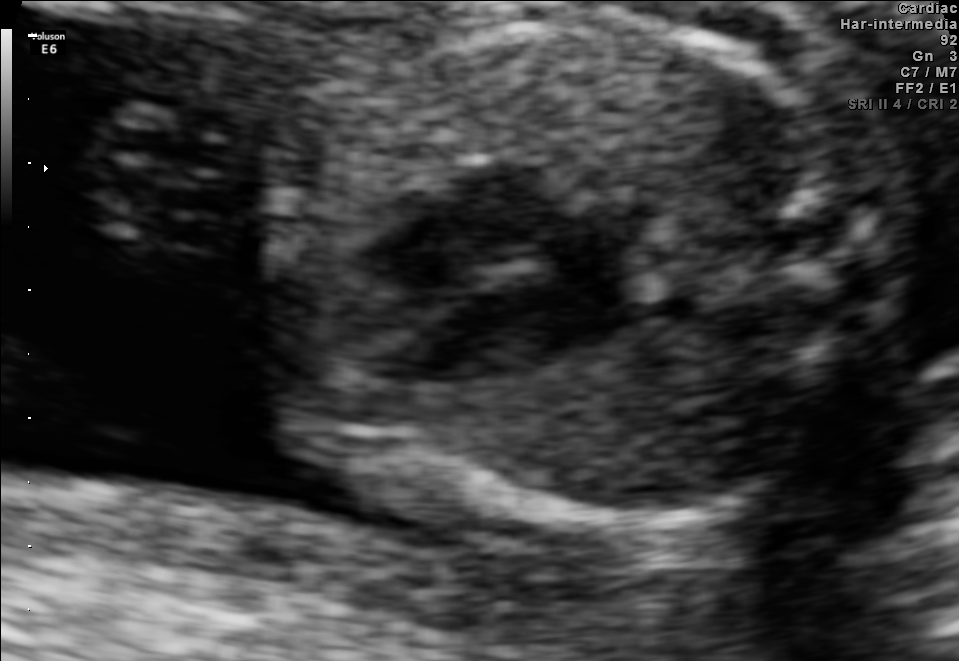
This is a 2D ultrasound frame. Does it show fetal abdomen, fetal brain, fetal femur, fetal thorax, maternal cervix, or other? If it's fetal brain and one of the three standard brain planes (trans-thalamic, trans-cerebellum, trans-ventricular), name which.

Fetal thorax